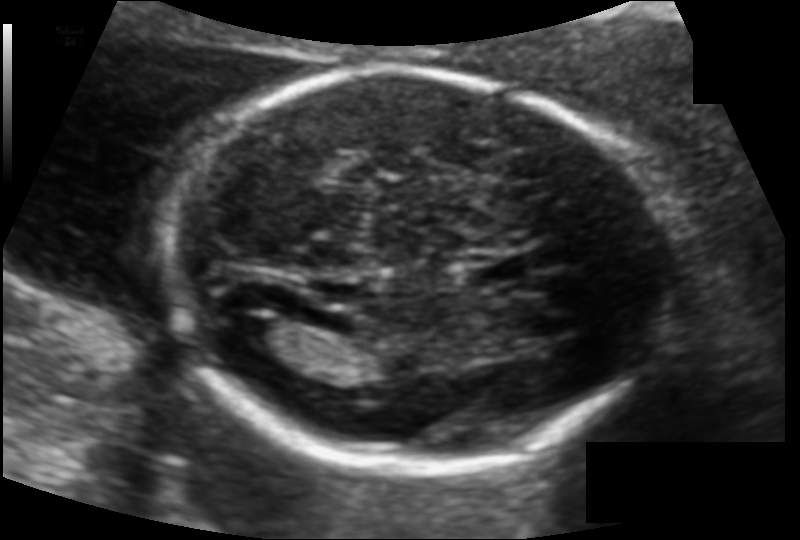
Measure the fetal head circumference shown in this ultrasound image. Image width: 91.9 mm.

Head circumference: 167.8 mm.